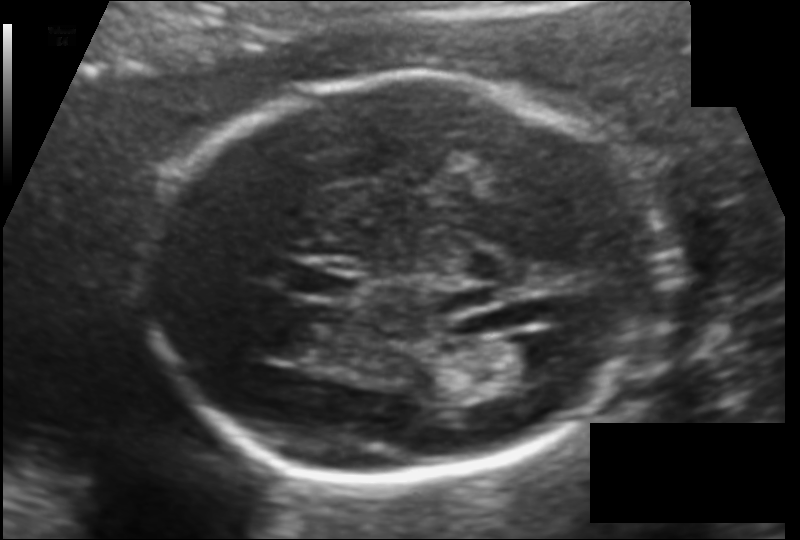
Fetal head ultrasound. Image width: 95.9 mm. Locate the lateral ventricle.

Lateral ventricle: [485,329,571,386]